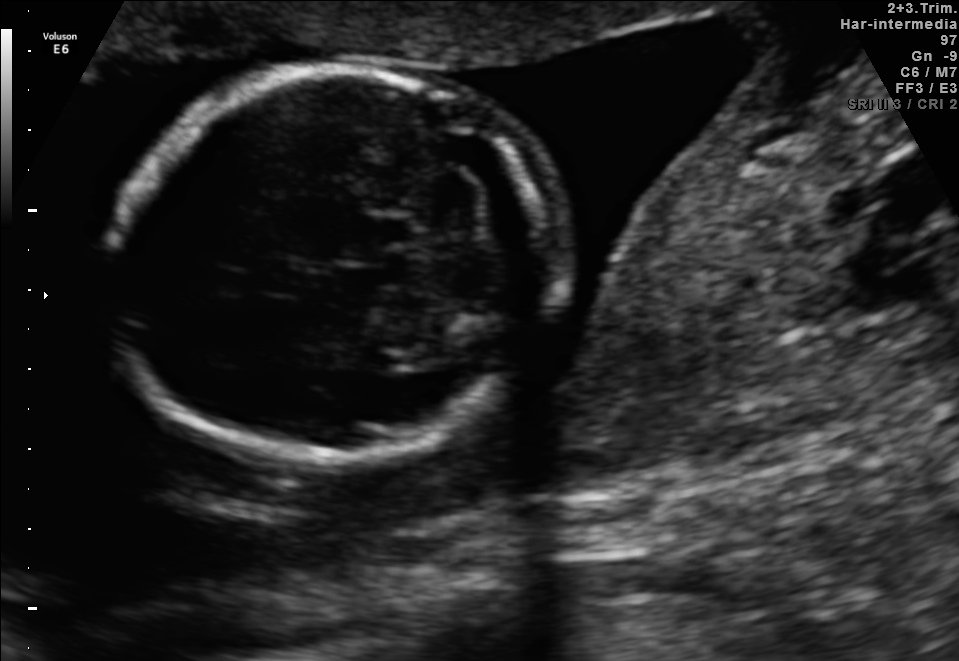
In this fetal brain, trans-cerebellum plane, give the bounding box of the fetal head.

[111,67,548,464]